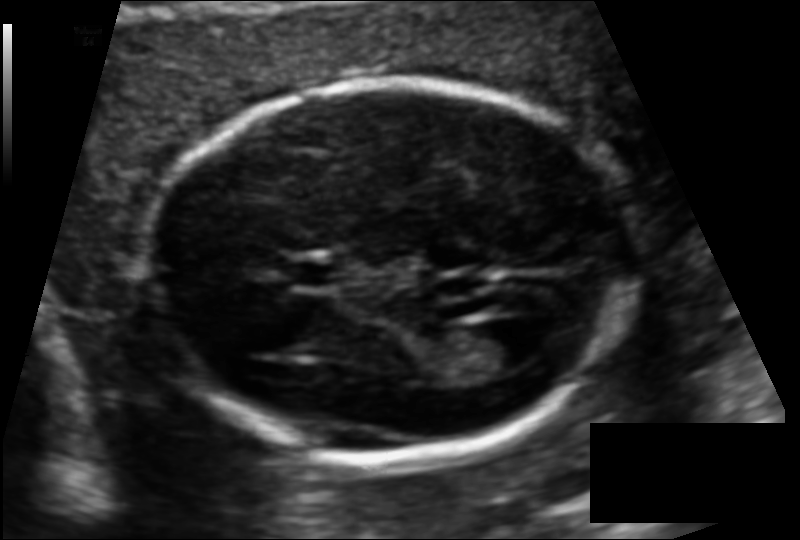
What is the fetal head circumference? Image width is 88.0 mm.

155.3 mm